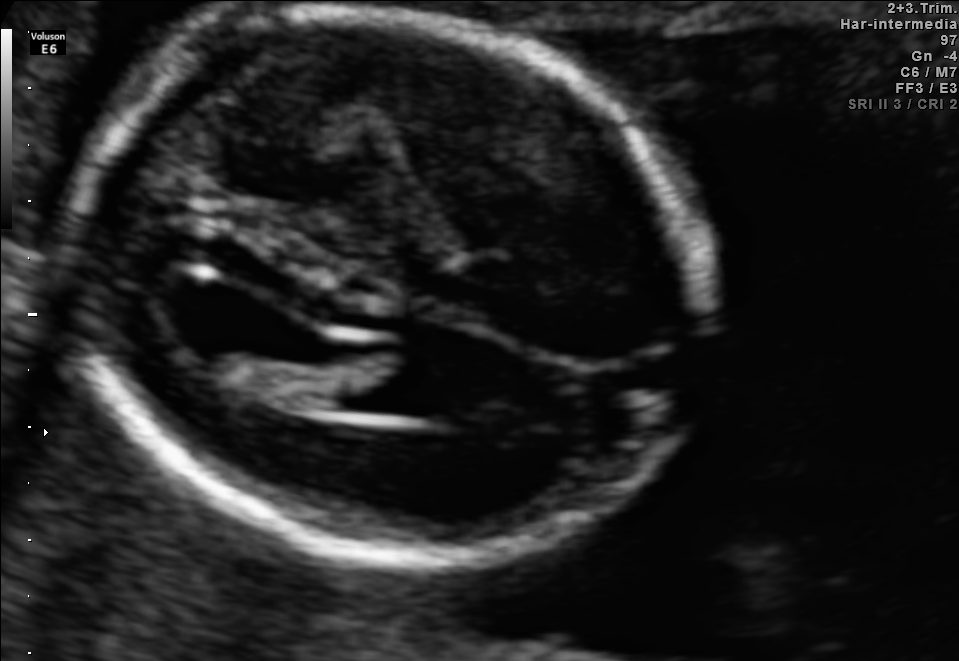
Classify this ultrasound image as one of these — fetal abdomen, fetal brain, fetal femur, fetal thorax, maternal cervix, or other. If it's fetal brain and one of the three standard brain planes (trans-thalamic, trans-cerebellum, trans-ventricular), name which.

Fetal brain (trans-ventricular plane)